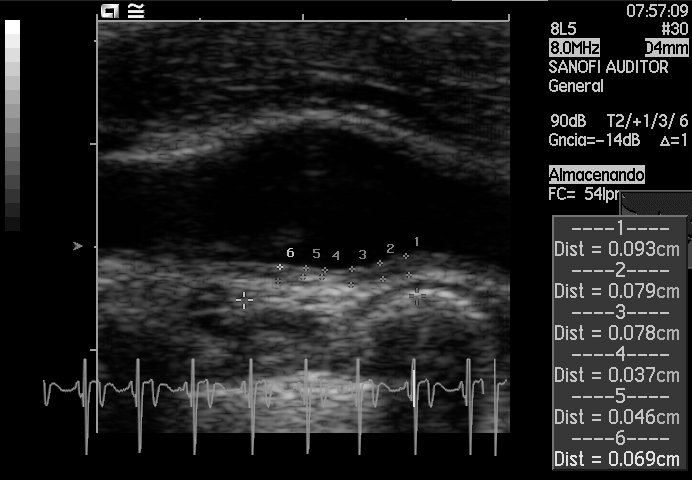
Identify the standard plane in this ultrasound image: fetal abdomen, fetal brain, fetal femur, fetal thorax, maternal cervix, or other. If it's fetal brain and one of the three standard brain planes (trans-thalamic, trans-cerebellum, trans-ventricular), name which.

Other